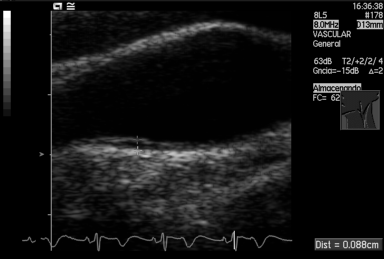
This is a 2D ultrasound frame. Does it show fetal abdomen, fetal brain, fetal femur, fetal thorax, maternal cervix, or other? If it's fetal brain and one of the three standard brain planes (trans-thalamic, trans-cerebellum, trans-ventricular), name which.

Other